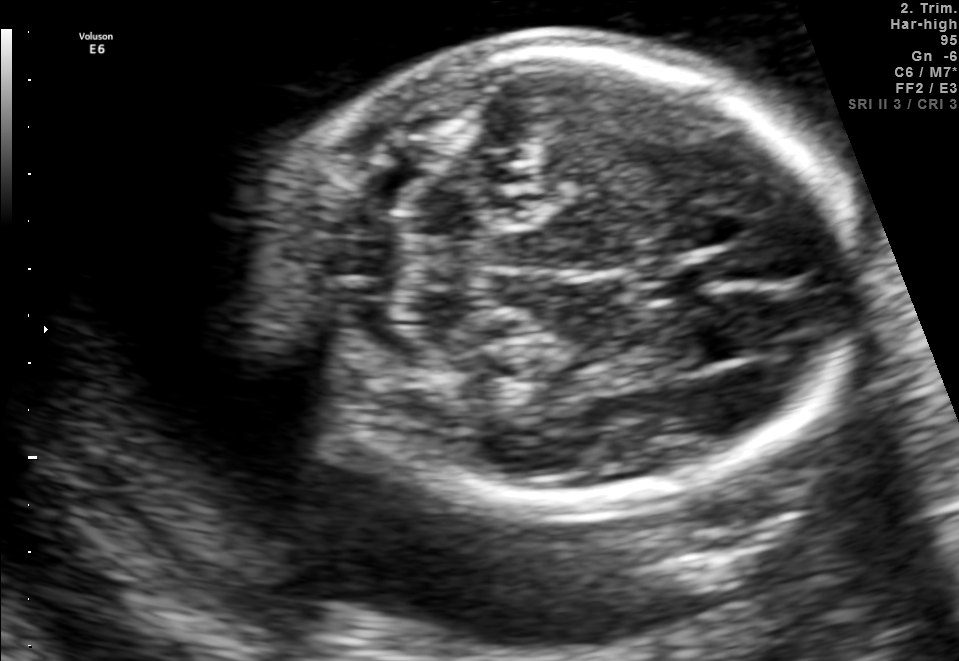
Fetal brain, trans-cerebellum plane. Locate the cavum septum pellucidum.

CSP: [636,247,723,306]